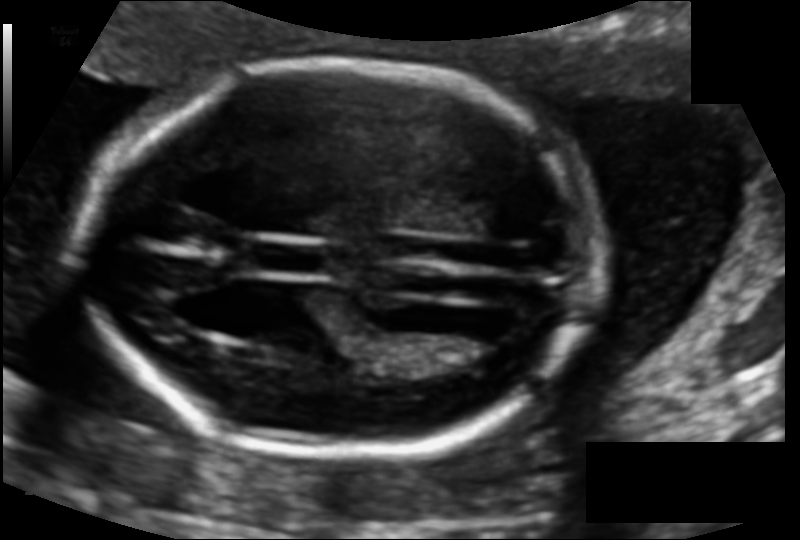
Fetal head ultrasound. Image width: 88.3 mm. Give [x1,y1,x2,y2] bounding boxes for each visible structure among: fetal head, CSP, LV.

Head: [78,60,591,453]
CSP: [255,239,325,275]